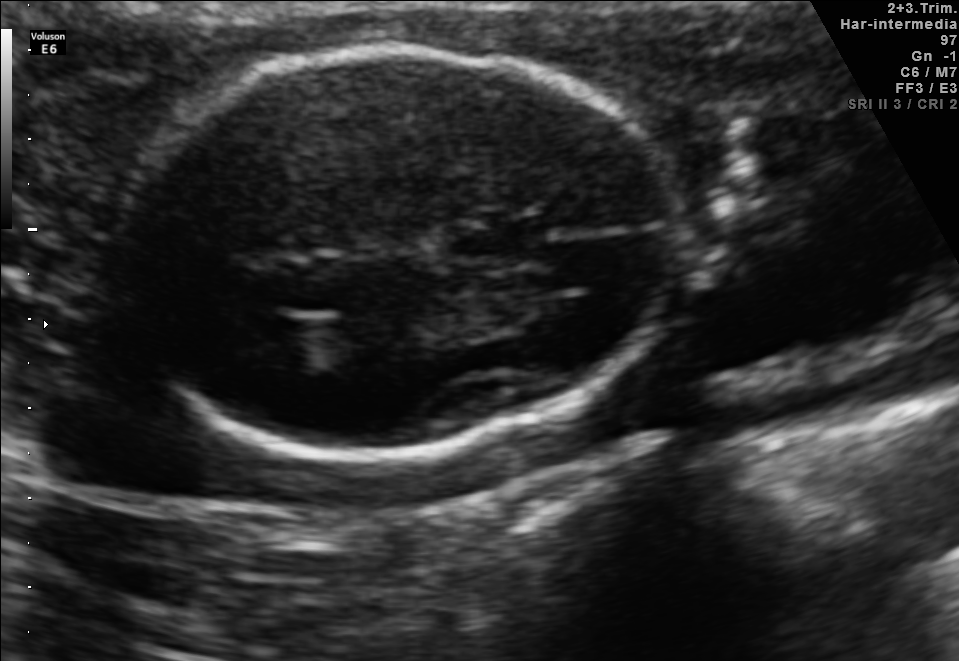
In this fetal brain, trans-thalamic plane, give the bounding box of the cavum septum pellucidum.

[448,217,544,267]